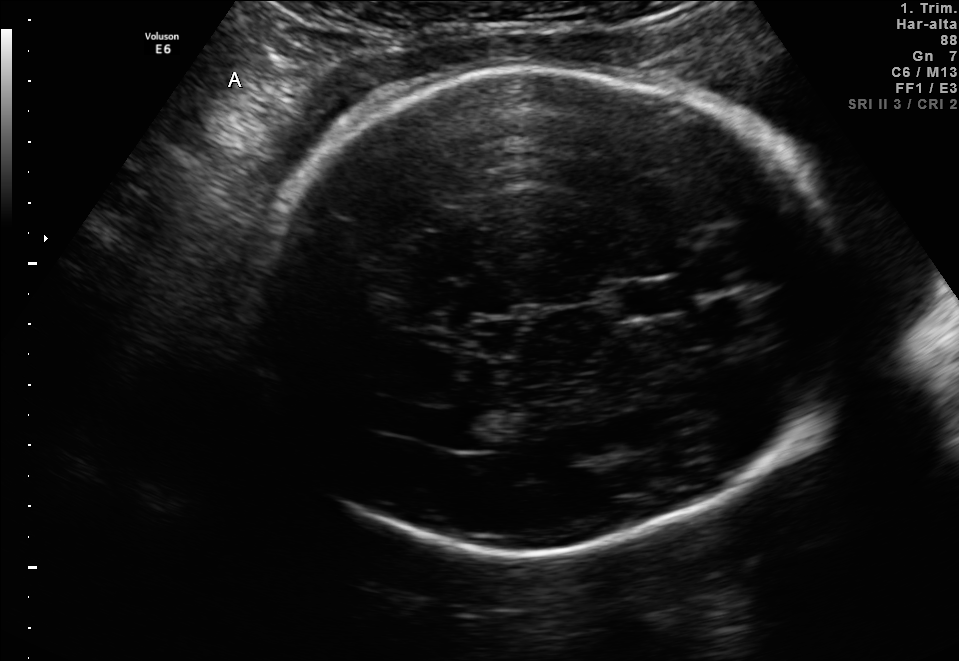
Fetal brain, trans-thalamic plane. Give [x1,y1,x2,y2] bounding boxes for each visible structure among: fetal head, CSP, LV.

Head: [258,64,843,551]
CSP: [618,278,682,320]
Lateral ventricle: [433,408,497,452]